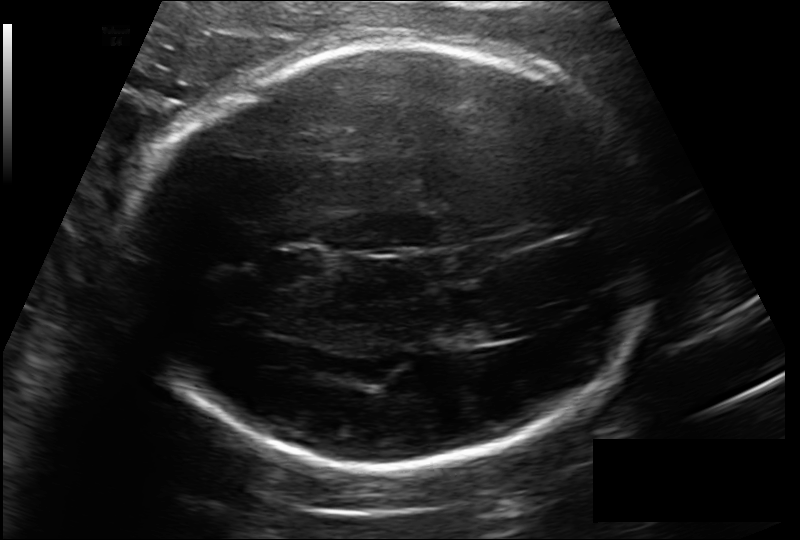
Fetal head ultrasound. Image width: 148.1 mm. Where is the fetal head?

Head bounding box: [137,46,658,466]